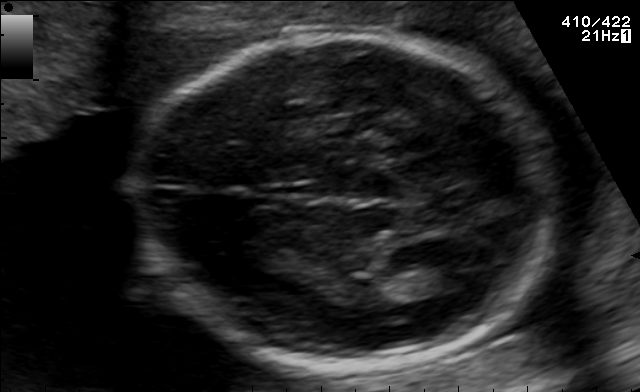
In this fetal brain, trans-thalamic plane, give the bounding box of the lateral ventricle.

[411,247,496,300]